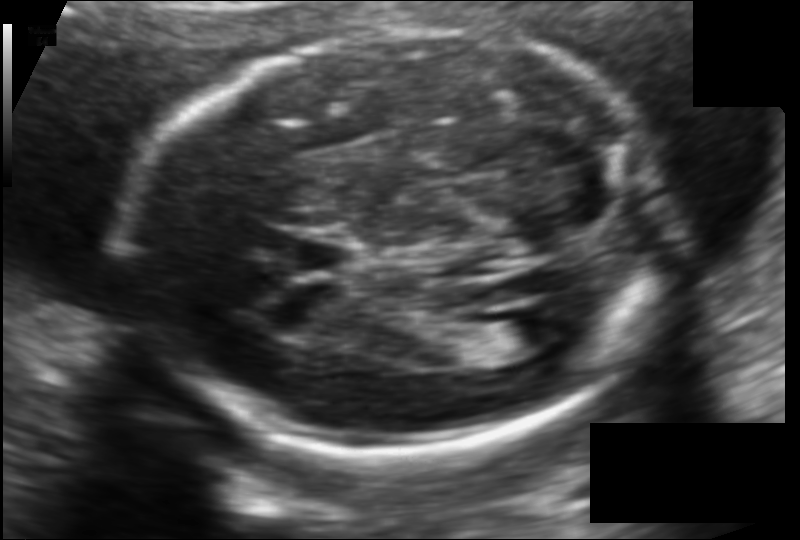
Fetal head ultrasound. Image width: 94.7 mm. Locate the cavum septum pellucidum.

CSP: [290,232,358,278]